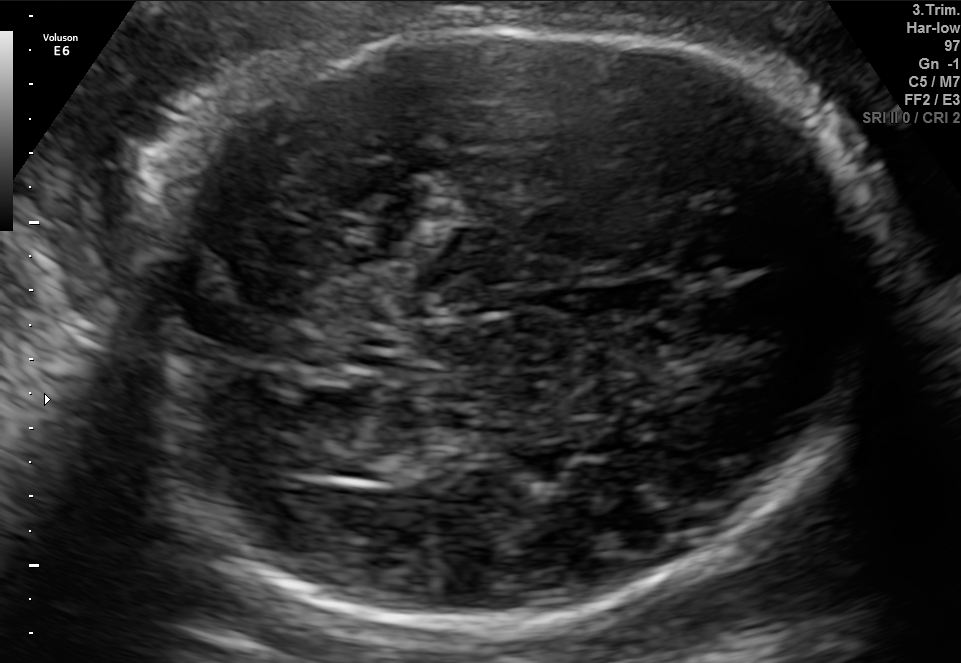
Fetal brain, trans-thalamic plane. Give [x1,y1,x2,y2] bounding boxes for each visible structure among: fetal head, CSP, LV.

Head: [146,24,879,631]
Lateral ventricle: [305,428,416,486]